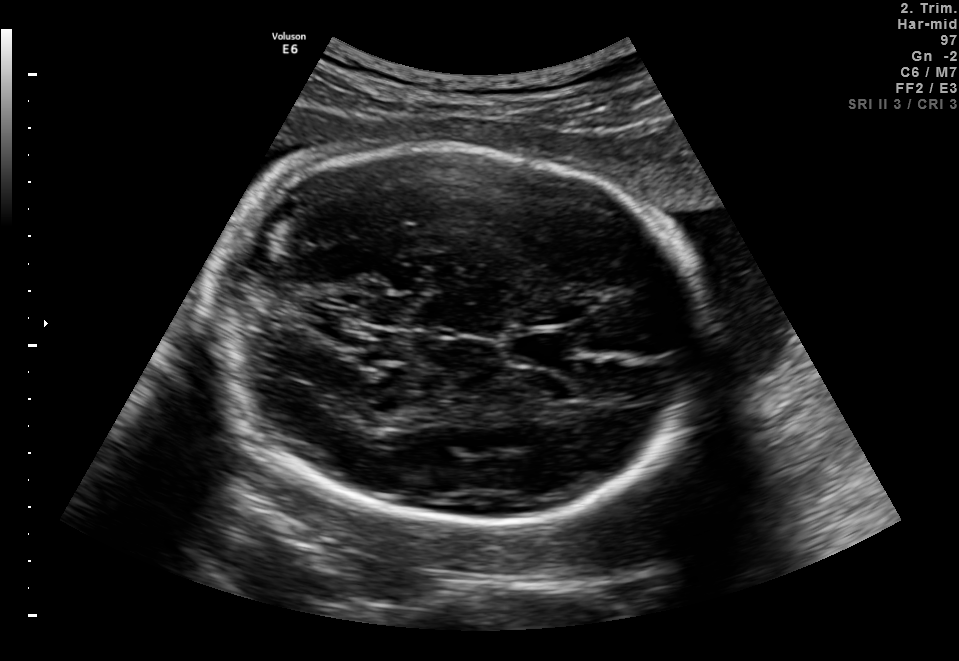
Fetal brain, trans-thalamic plane. Where is the fetal head?

Head bounding box: [214,145,719,530]